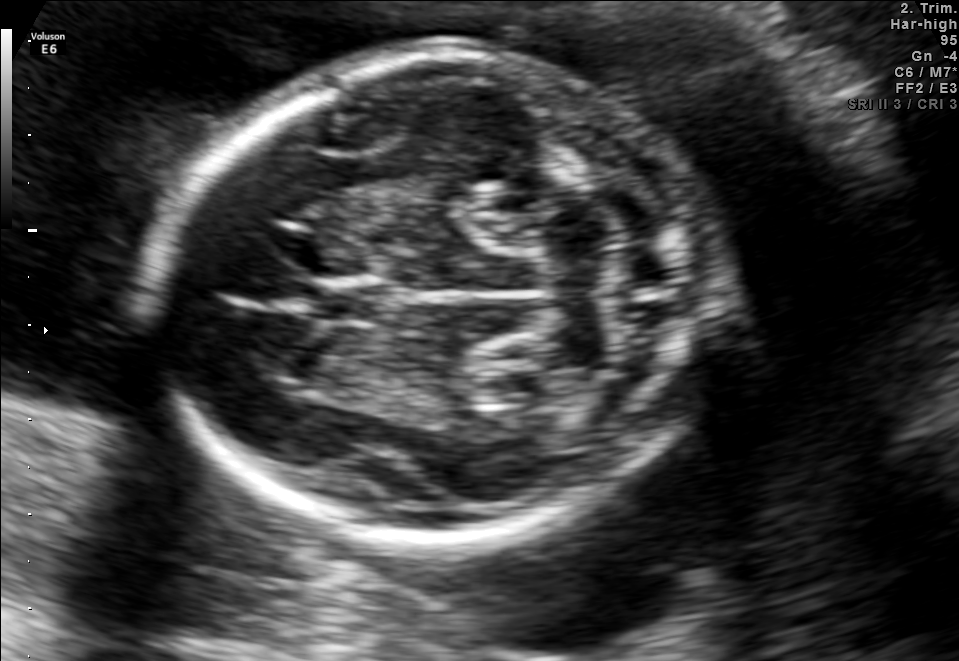
Fetal brain, trans-cerebellum plane. Give [x1,y1,x2,y2] bounding boxes for each visible structure among: fetal head, CSP, LV.

Head: [154,51,715,538]
CSP: [309,281,384,324]